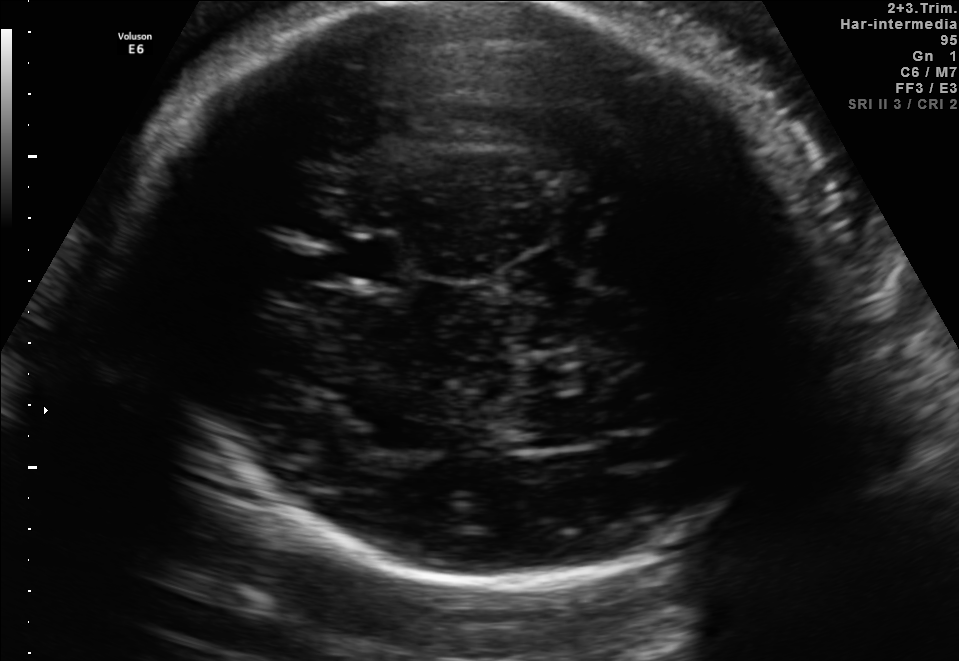
Fetal brain, trans-thalamic plane. Locate the fetal head.

Head: [122,4,833,585]